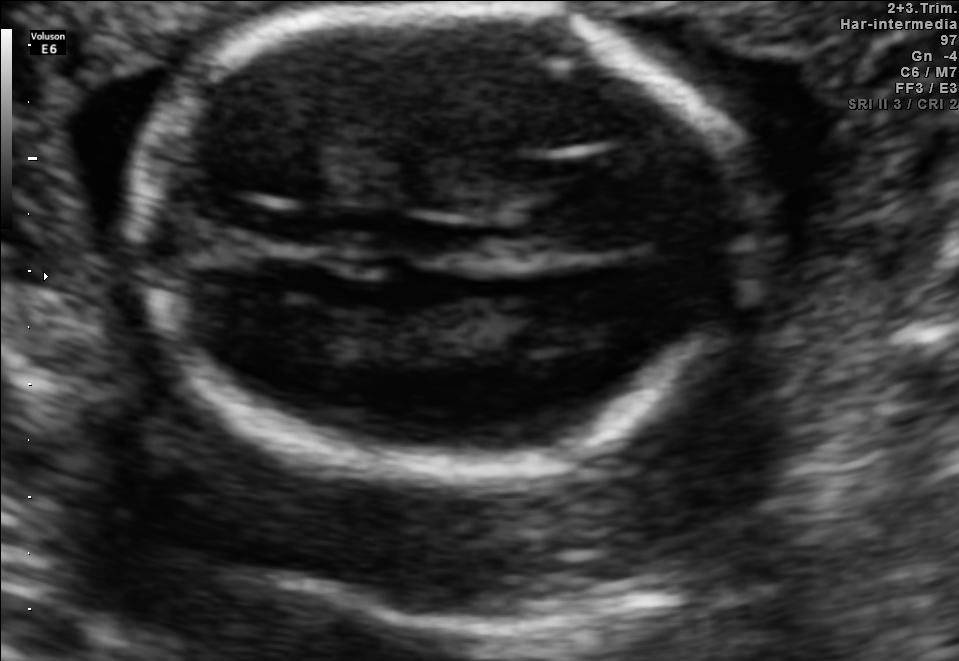
In this fetal brain, trans-thalamic plane, give the bounding box of the cavum septum pellucidum.

[251,203,338,247]